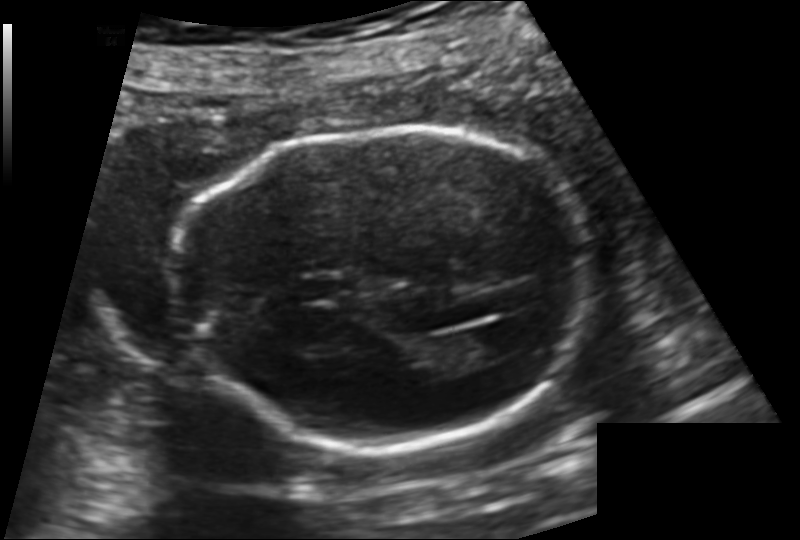
Fetal head ultrasound. Image width: 115.3 mm. Give [x1,y1,x2,y2] bounding boxes for each visible structure among: fetal head, CSP, LV.

Head: [178,131,592,449]
CSP: [295,277,341,301]
Lateral ventricle: [447,320,517,370]